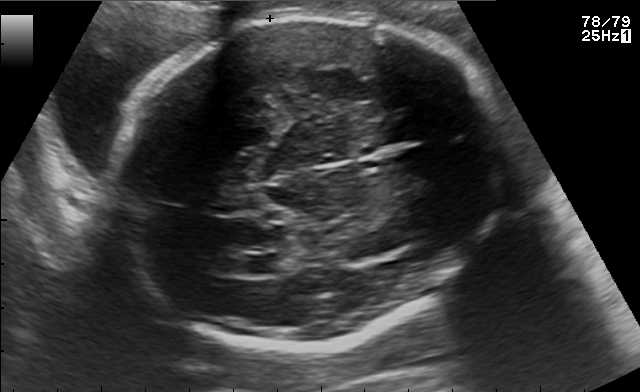
Fetal brain, trans-ventricular plane. Where is the lateral ventricle?

Lateral ventricle bounding box: [233,253,282,274]